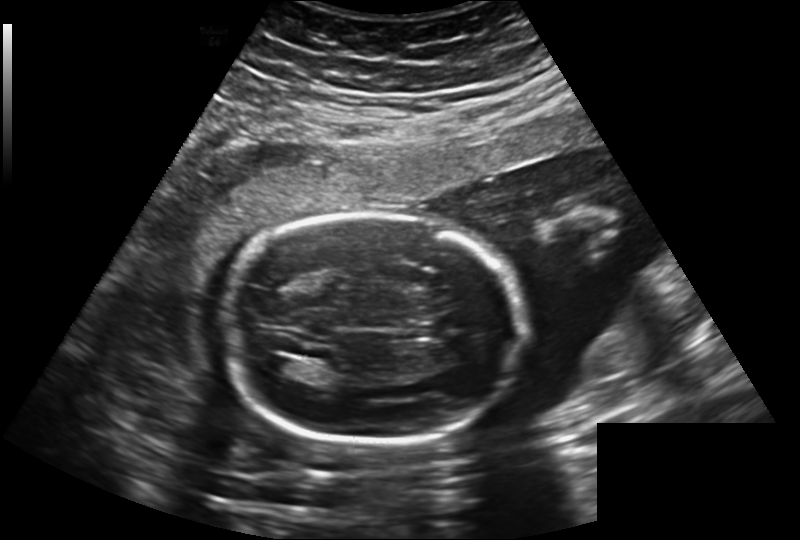
From this fetal ultrasound, estimate the head circumference (image width 192.6 mm).

Head circumference: 205.7 mm.